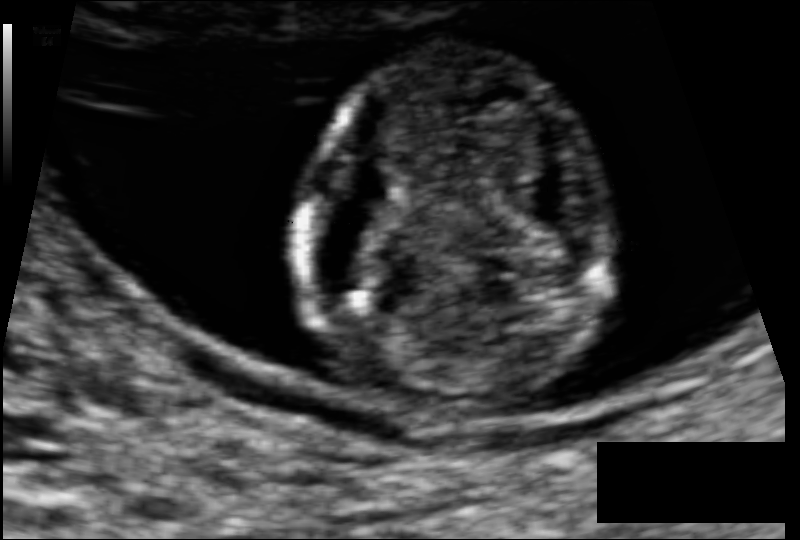
Fetal head ultrasound. Image width: 59.5 mm. Locate the fetal head.

Head: [301,50,604,408]